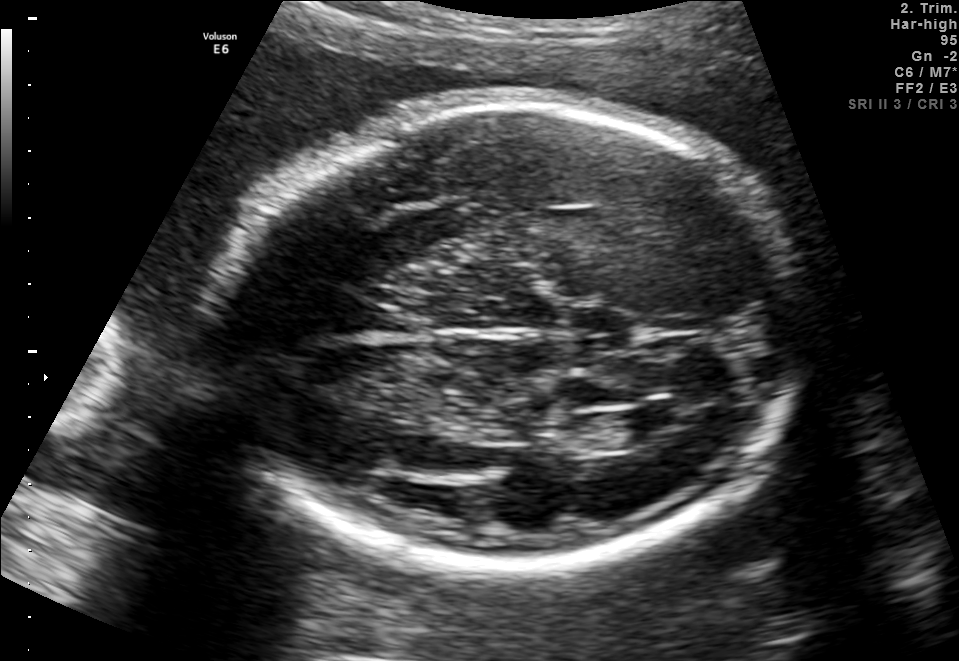
In this fetal brain, trans-ventricular plane, give the bounding box of the fetal head.

[203,100,820,573]